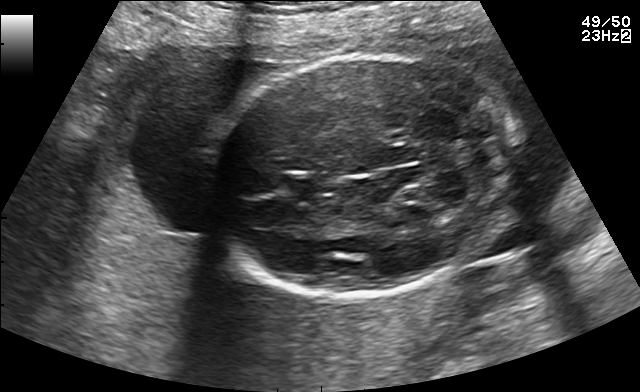
Fetal brain, trans-cerebellum plane. Where is the fetal head?

Head bounding box: [208,53,517,295]